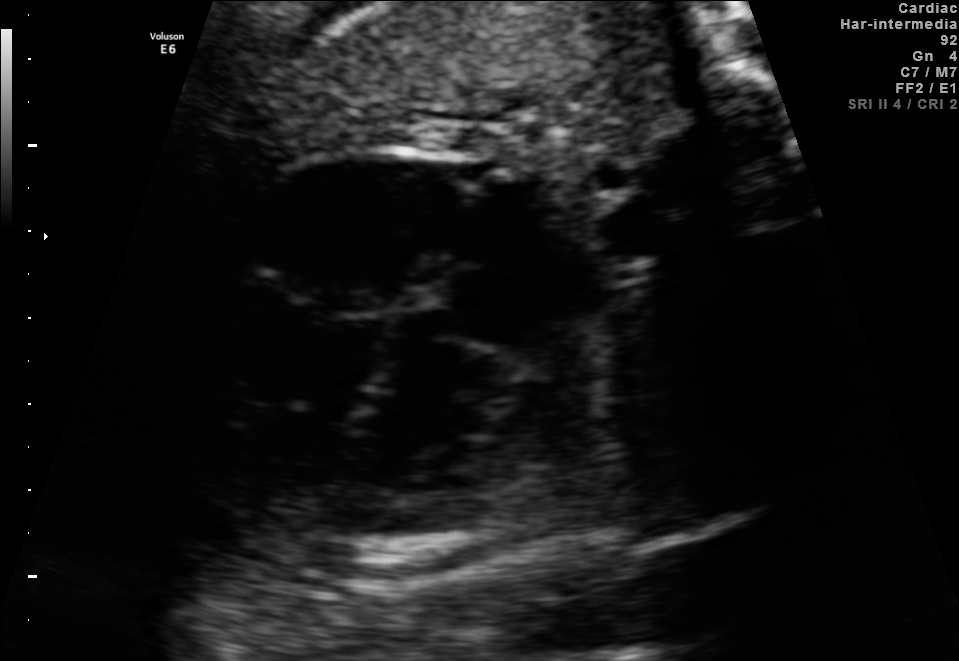
Classify this ultrasound image as one of these — fetal abdomen, fetal brain, fetal femur, fetal thorax, maternal cervix, or other. If it's fetal brain and one of the three standard brain planes (trans-thalamic, trans-cerebellum, trans-ventricular), name which.

Fetal thorax